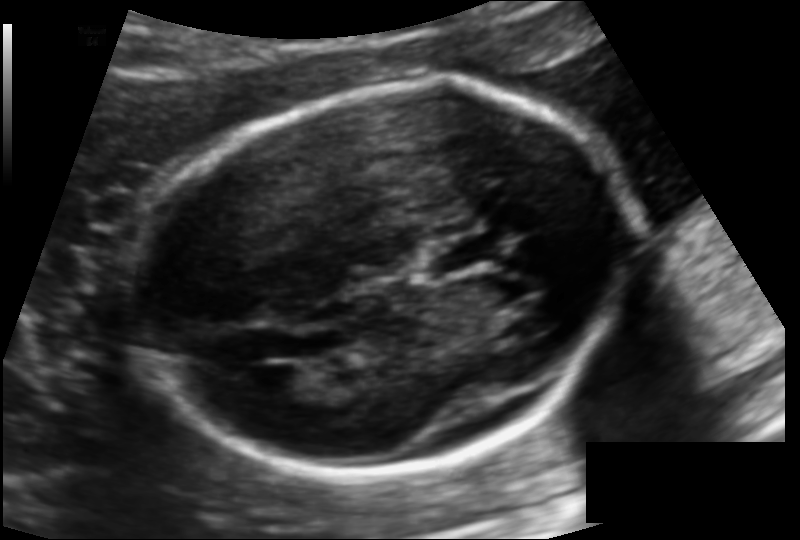
In this fetal head ultrasound, give the bounding box of the lateral ventricle. Image width: 99.2 mm.

[252,365,309,400]